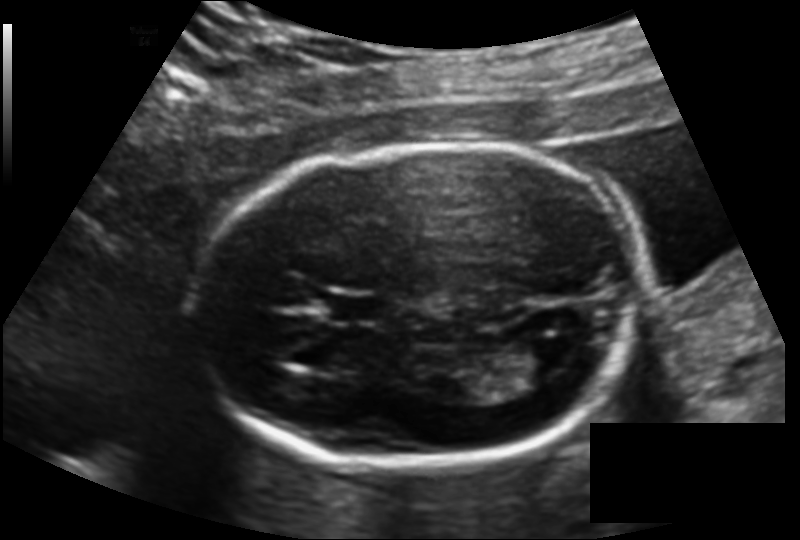
Fetal head ultrasound. Image width: 109.3 mm. Locate the lateral ventricle.

Lateral ventricle: [510,322,585,387]